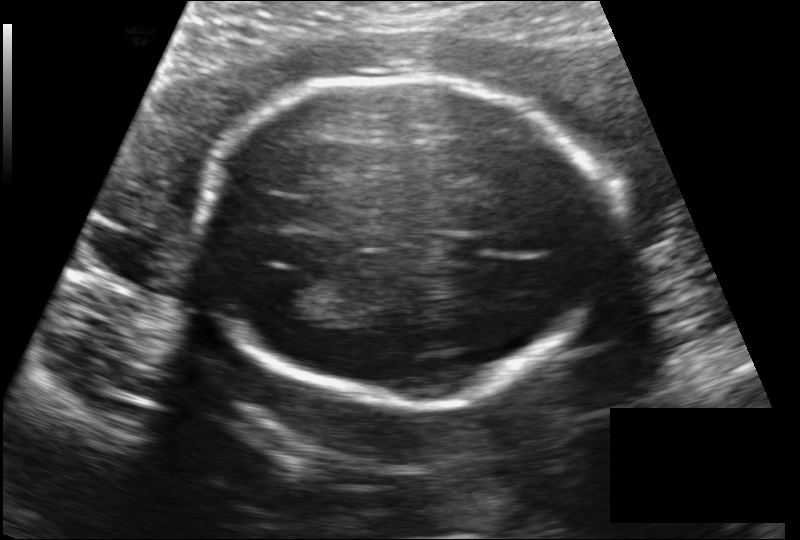
Measure the fetal head circumference shown in this ultrasound image. Image width: 119.2 mm.

Head circumference: 180.3 mm.